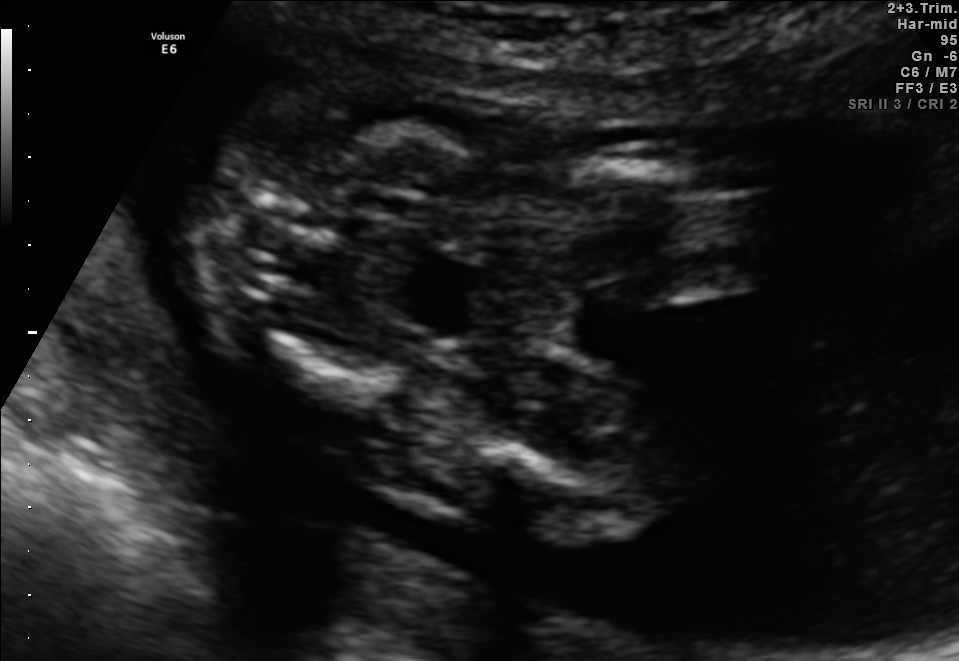
Which standard ultrasound plane is shown: fetal abdomen, fetal brain, fetal femur, fetal thorax, maternal cervix, or other? If it's fetal brain and one of the three standard brain planes (trans-thalamic, trans-cerebellum, trans-ventricular), name which.

Other